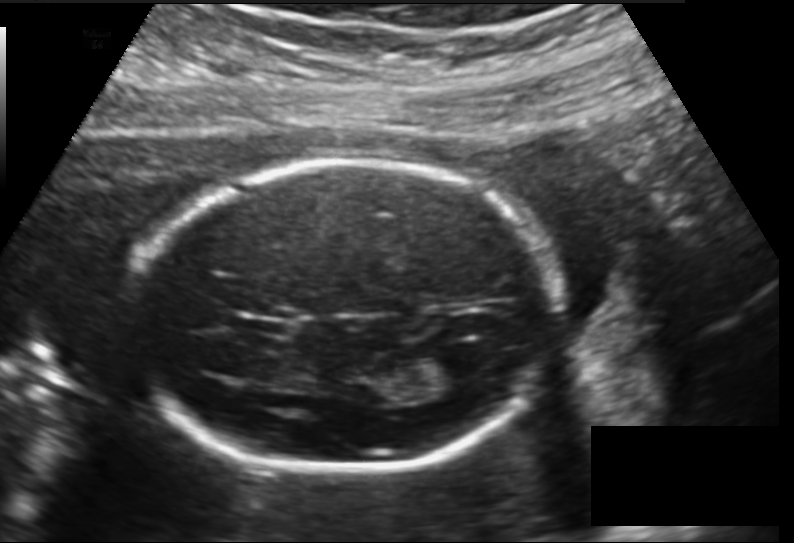
Fetal head ultrasound. Image width: 124.7 mm. Where is the fetal head?

Head bounding box: [130,160,556,472]